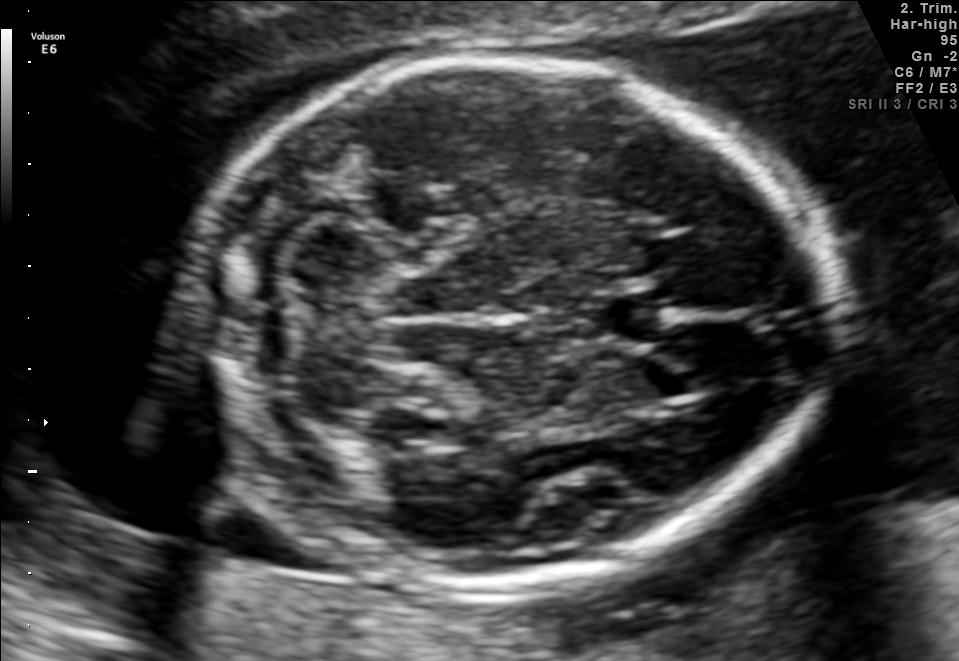
Fetal brain, trans-cerebellum plane. Locate the cavum septum pellucidum.

CSP: [586,281,674,353]